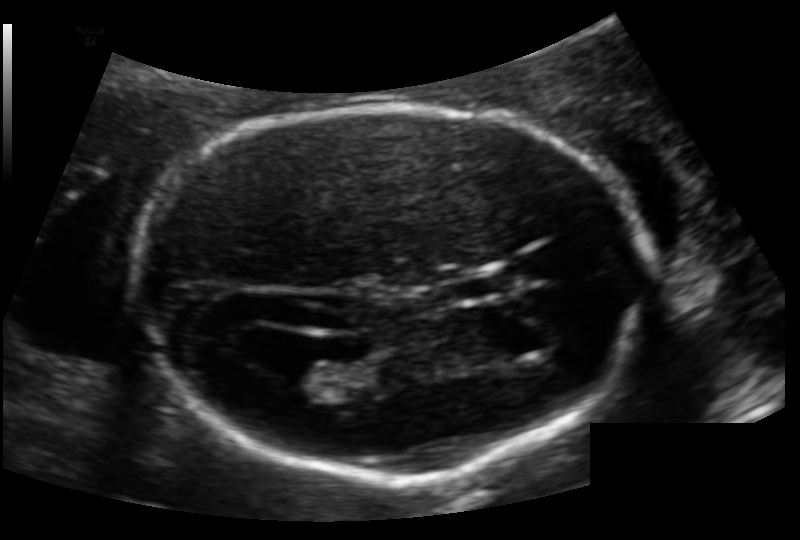
Fetal head ultrasound. Image width: 99.1 mm. Where is the lateral ventricle?

Lateral ventricle bounding box: [269,350,337,393]